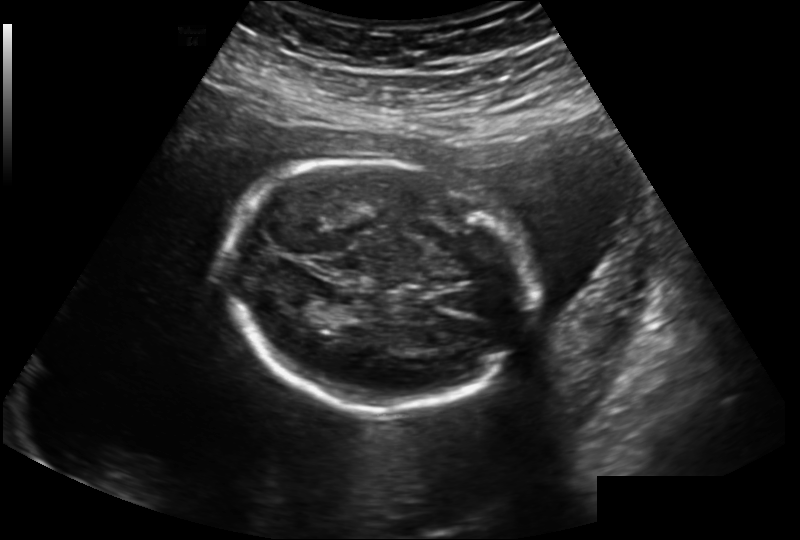
Fetal head ultrasound. Image width: 161.6 mm. Give [x1,y1,x2,y2] bounding boxes for each visible structure among: fetal head, CSP, LV.

Head: [223,160,531,409]